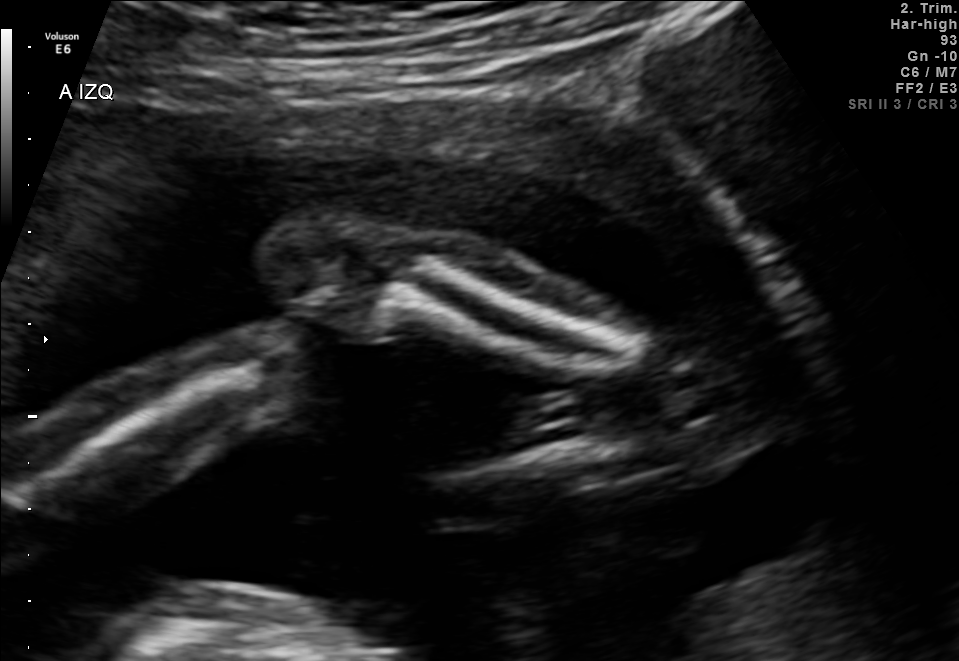
Which standard ultrasound plane is shown: fetal abdomen, fetal brain, fetal femur, fetal thorax, maternal cervix, or other? If it's fetal brain and one of the three standard brain planes (trans-thalamic, trans-cerebellum, trans-ventricular), name which.

Fetal femur